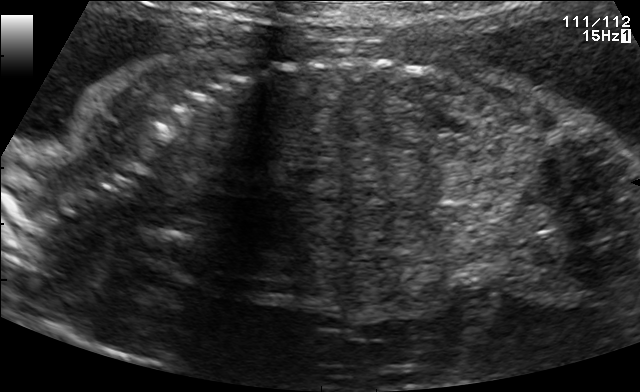
This is a 2D ultrasound frame. Does it show fetal abdomen, fetal brain, fetal femur, fetal thorax, maternal cervix, or other? If it's fetal brain and one of the three standard brain planes (trans-thalamic, trans-cerebellum, trans-ventricular), name which.

Other